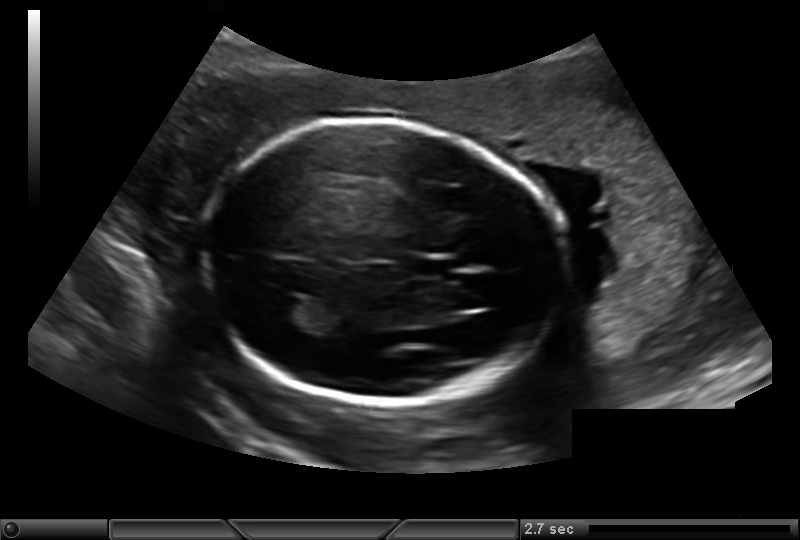
Fetal head ultrasound. Image width: 154.2 mm. Locate the lateral ventricle.

Lateral ventricle: [263,290,316,331]